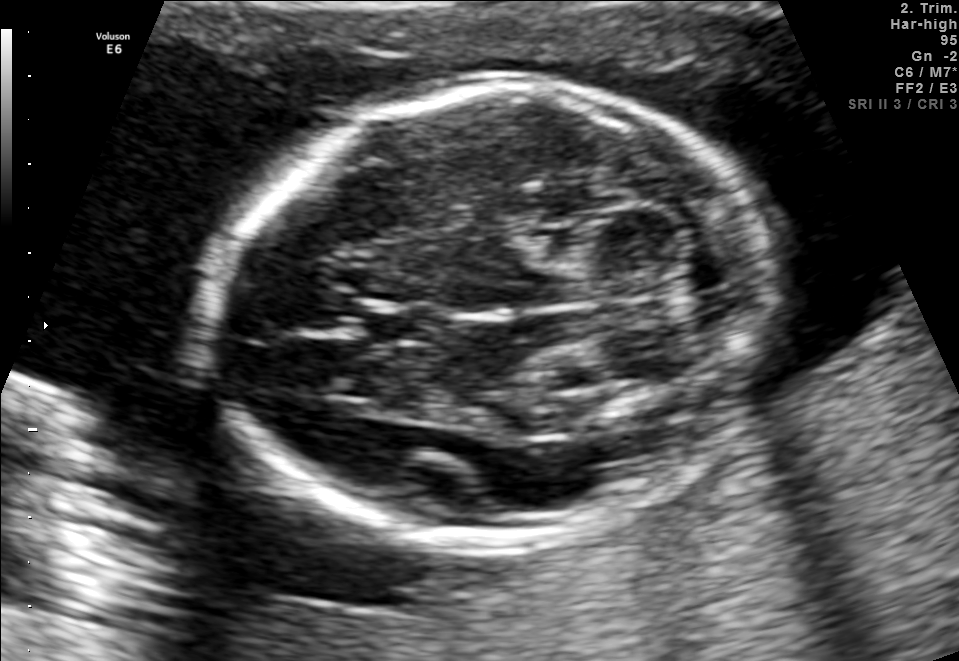
This is a 2D ultrasound frame. Does it show fetal abdomen, fetal brain, fetal femur, fetal thorax, maternal cervix, or other? If it's fetal brain and one of the three standard brain planes (trans-thalamic, trans-cerebellum, trans-ventricular), name which.

Fetal brain (trans-cerebellum plane)